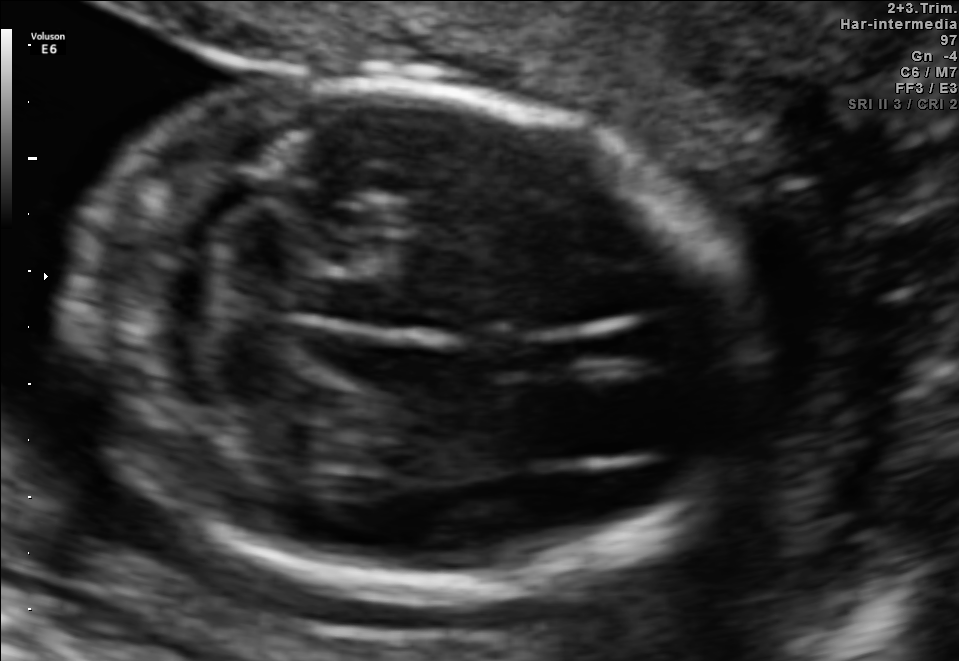
In this fetal brain, trans-cerebellum plane, give the bounding box of the fetal head.

[69,84,750,585]